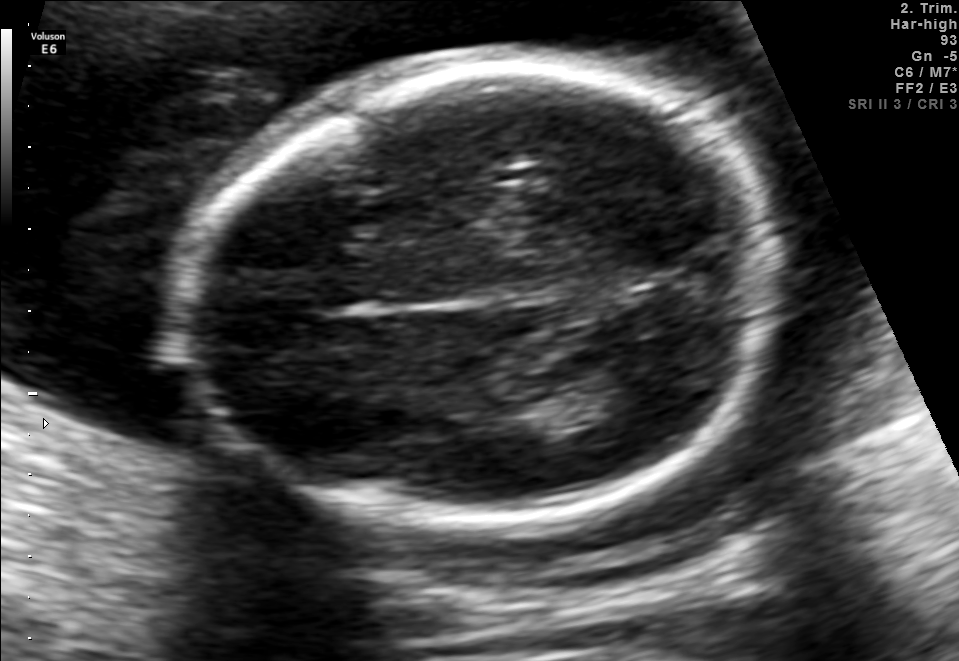
Fetal brain, trans-thalamic plane. Give [x1,y1,x2,y2] bounding boxes for each visible structure among: fetal head, CSP, LV.

Head: [183,64,782,521]
Lateral ventricle: [565,359,661,427]